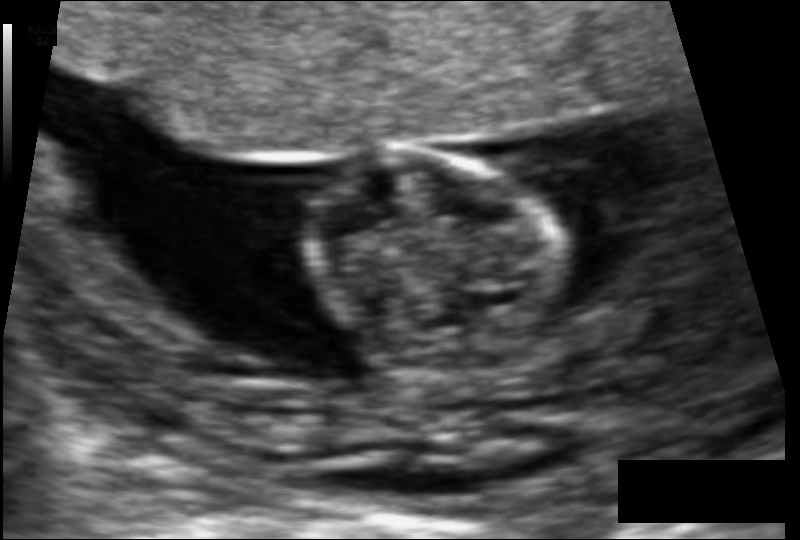
Fetal head ultrasound. Image width: 63.2 mm. Where is the fetal head?

Head bounding box: [306,150,571,377]